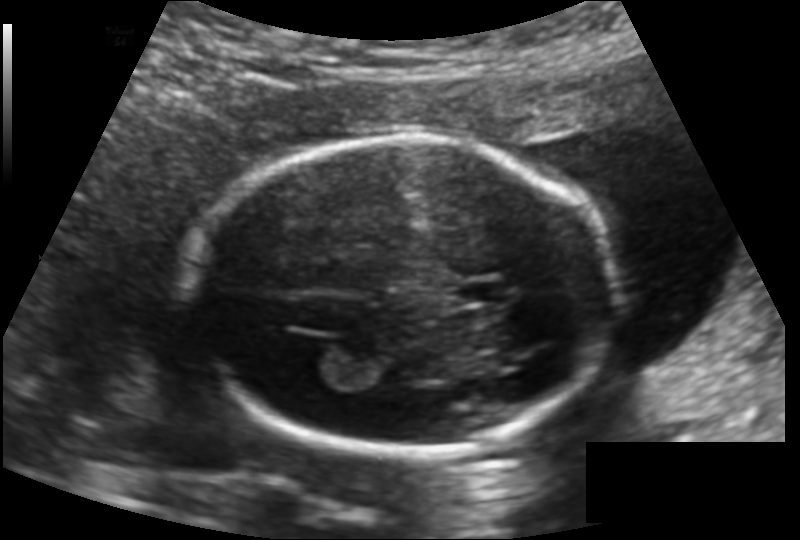
In this fetal head ultrasound, give the bounding box of the cavum septum pellucidum. Image width: 109.1 mm.

[457,280,508,306]